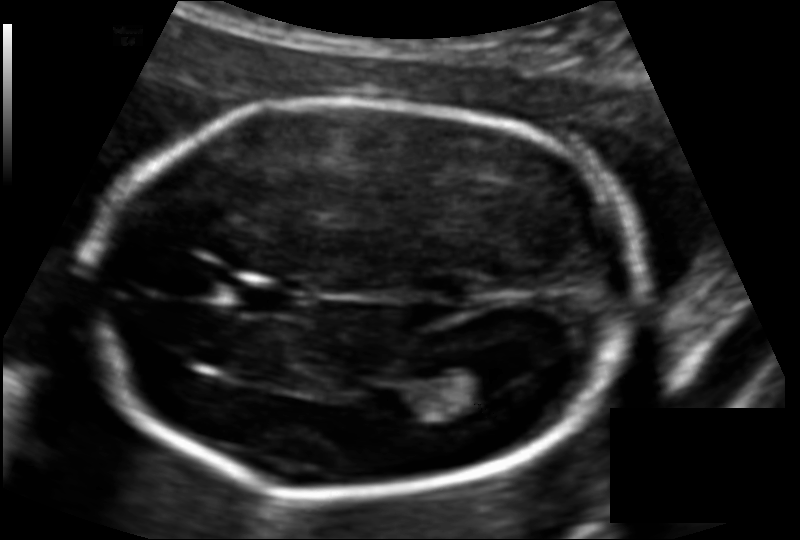
In this fetal head ultrasound, give the bounding box of the cavum septum pellucidum. Image width: 93.9 mm.

[232,277,312,322]